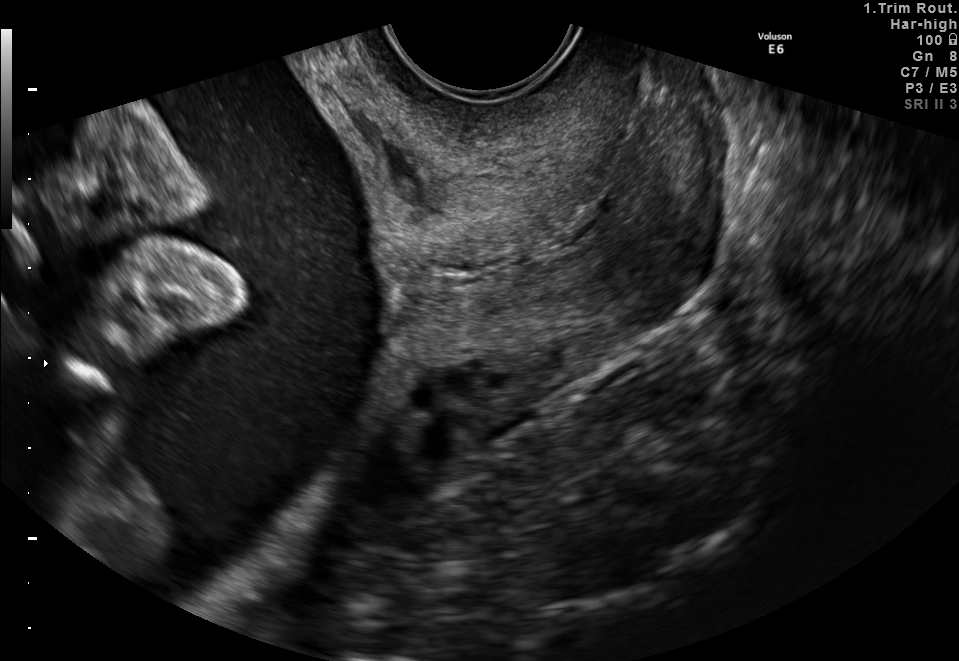
Which standard ultrasound plane is shown: fetal abdomen, fetal brain, fetal femur, fetal thorax, maternal cervix, or other? If it's fetal brain and one of the three standard brain planes (trans-thalamic, trans-cerebellum, trans-ventricular), name which.

Maternal cervix